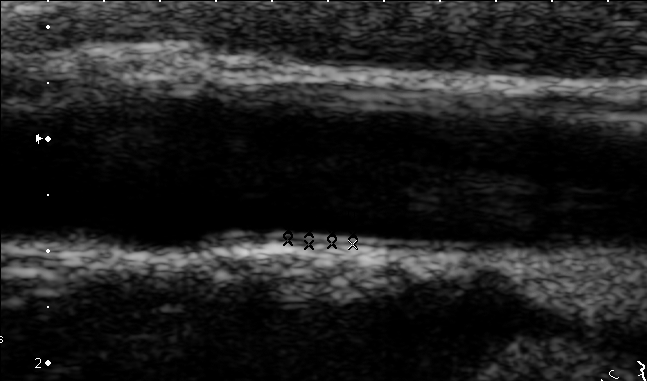
This is a 2D ultrasound frame. Does it show fetal abdomen, fetal brain, fetal femur, fetal thorax, maternal cervix, or other? If it's fetal brain and one of the three standard brain planes (trans-thalamic, trans-cerebellum, trans-ventricular), name which.

Other